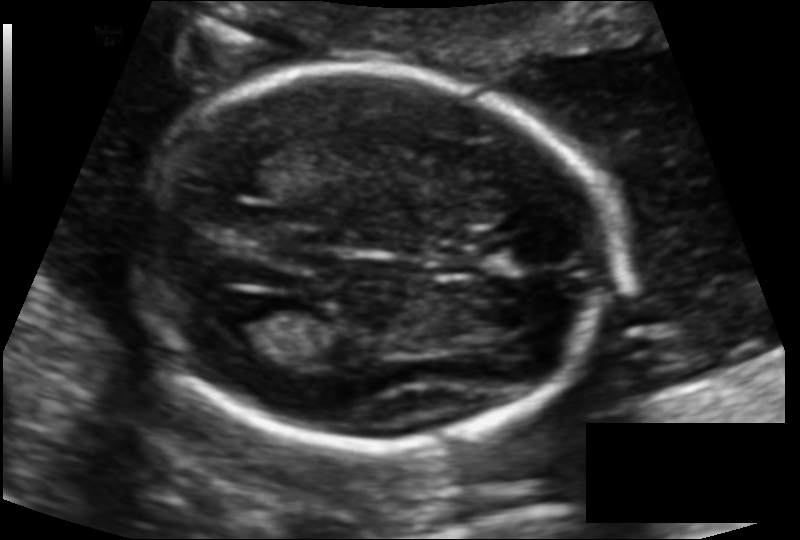
Fetal head ultrasound. Image width: 93.4 mm. Where is the lateral ventricle?

Lateral ventricle bounding box: [216,293,298,354]